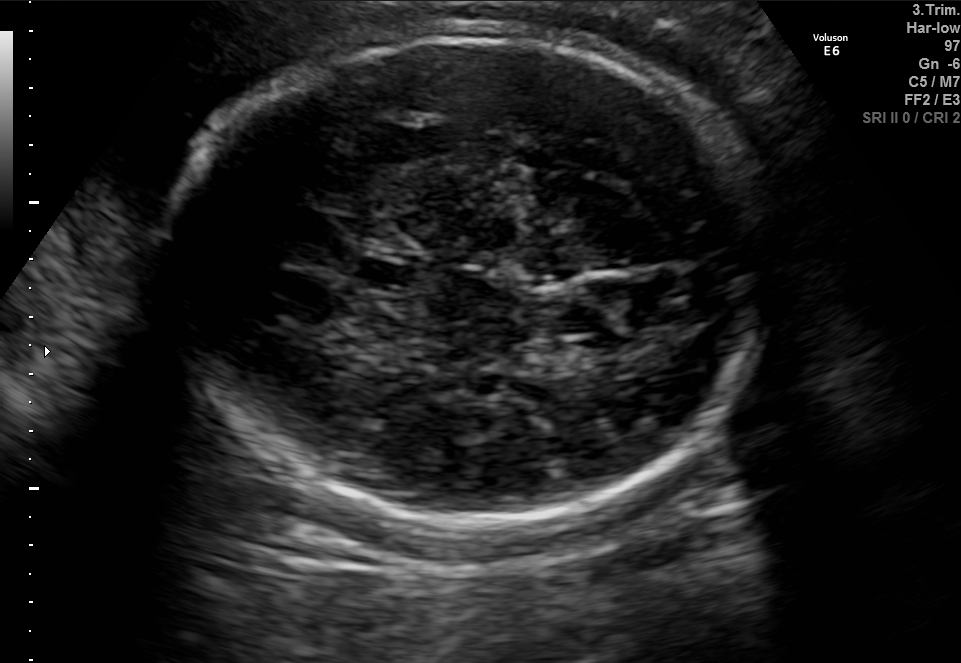
Fetal brain, trans-thalamic plane. Locate the fetal head.

Head: [165,32,780,533]